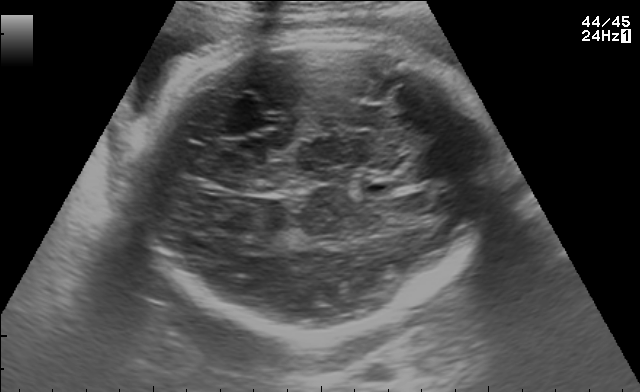
Fetal brain, trans-thalamic plane. Give [x1,y1,x2,y2] bounding boxes for each visible structure among: fetal head, CSP, LV.

Head: [125,37,489,333]